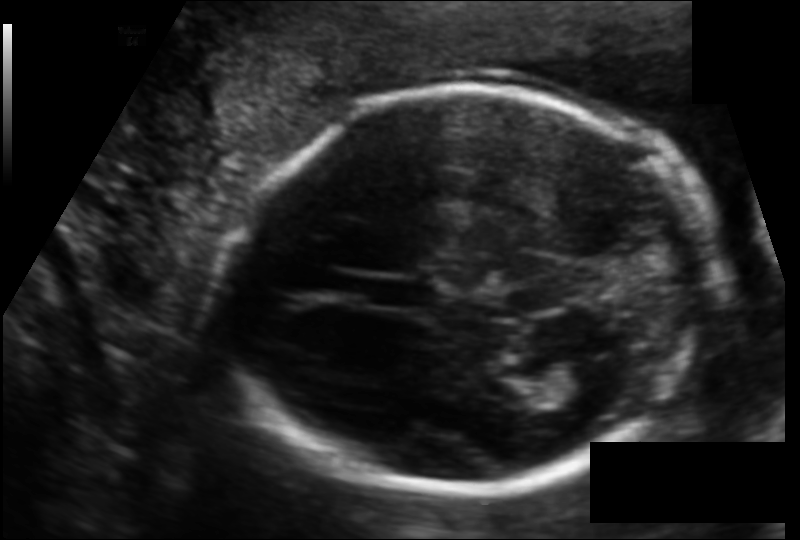
In this fetal head ultrasound, give the bounding box of the lateral ventricle. Image width: 95.3 mm.

[527,347,624,417]